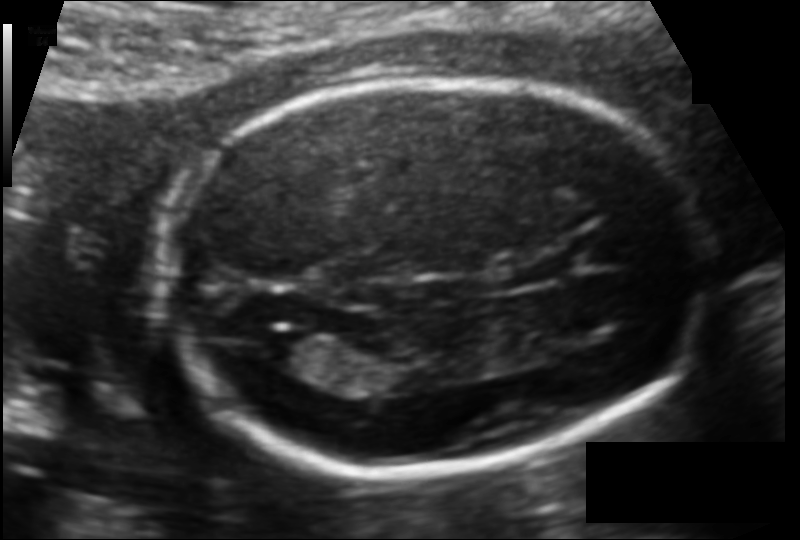
Fetal head ultrasound. Image width: 87.1 mm. Where is the fetal head?

Head bounding box: [158,78,704,472]